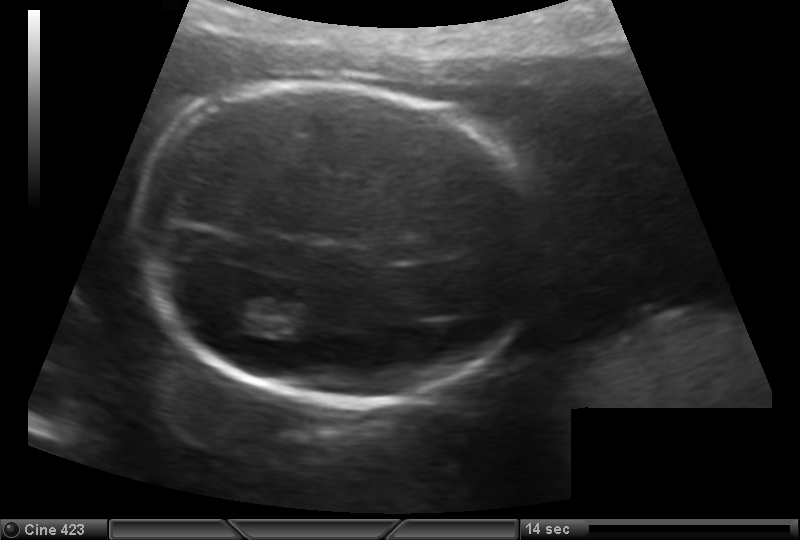
Fetal head ultrasound. Image width: 117.9 mm. Locate the fetal head.

Head: [128,82,535,403]